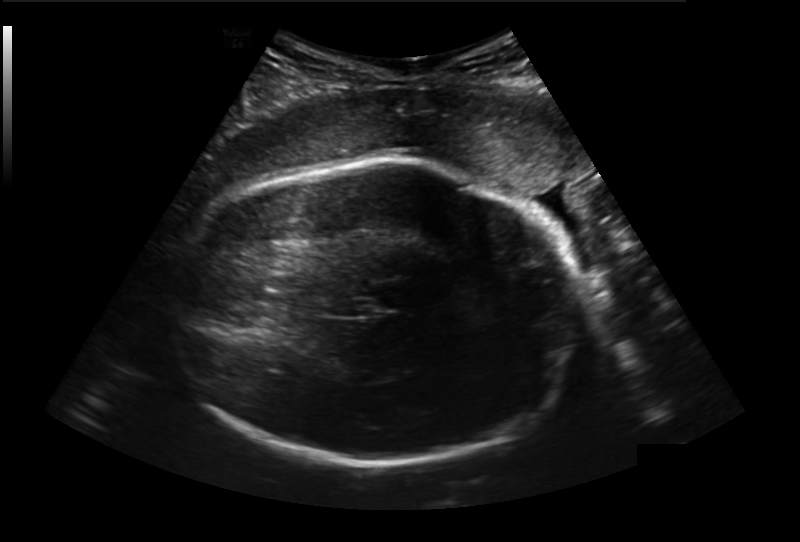
What is the fetal head circumference? Image width is 188.7 mm.

273.4 mm